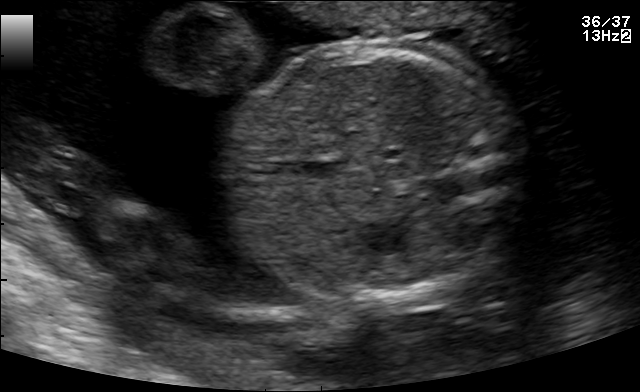
This is a 2D ultrasound frame. Does it show fetal abdomen, fetal brain, fetal femur, fetal thorax, maternal cervix, or other? If it's fetal brain and one of the three standard brain planes (trans-thalamic, trans-cerebellum, trans-ventricular), name which.

Fetal abdomen